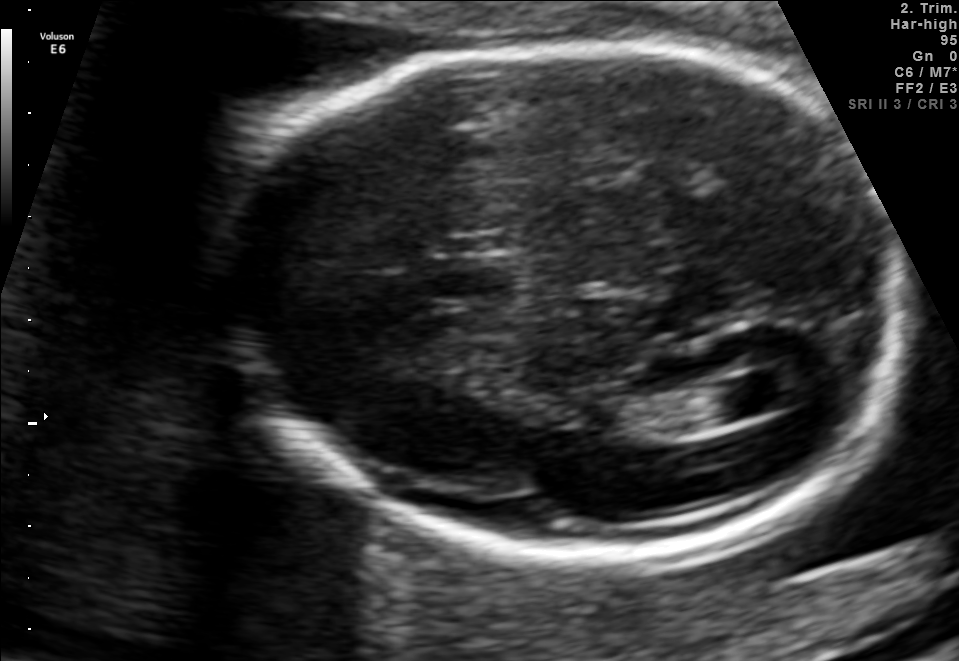
Fetal brain, trans-ventricular plane. Locate the fetal head and, if visible, the cavum septum pellucidum (CSP) and lateral ventricle (LV). Give bounding boxes as [x1,y1,x2,y2].

Head: [210,40,907,561]
CSP: [424,255,516,304]
Lateral ventricle: [701,361,806,430]